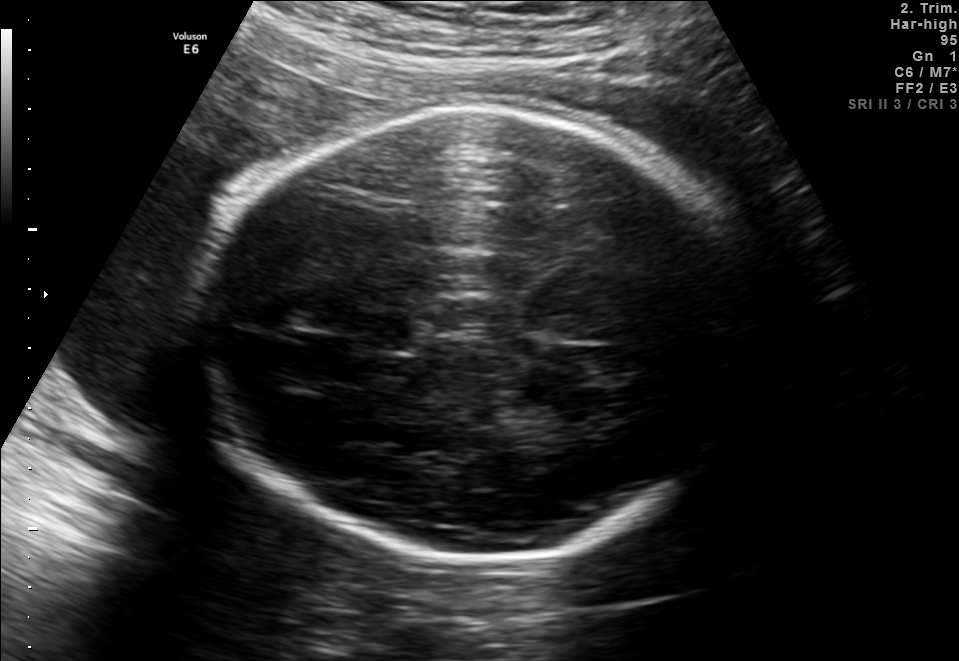
In this fetal brain, trans-thalamic plane, give bounding boxes for the head outline, cavum septum pellucidum (CSP), and lateral ventricle (LV), where visible.

Head: [201,110,756,567]
CSP: [355,313,411,352]